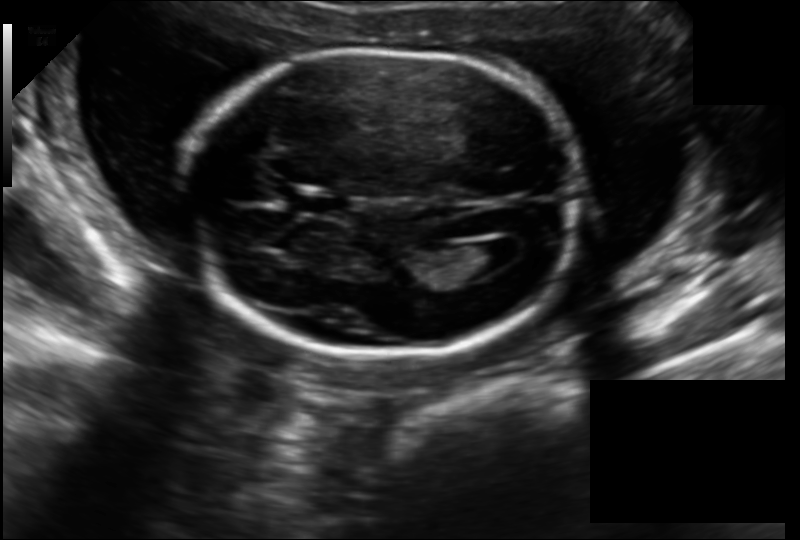
In this fetal head ultrasound, give the bounding box of the lateral ventricle. Image width: 125.8 mm.

[455,231,519,280]